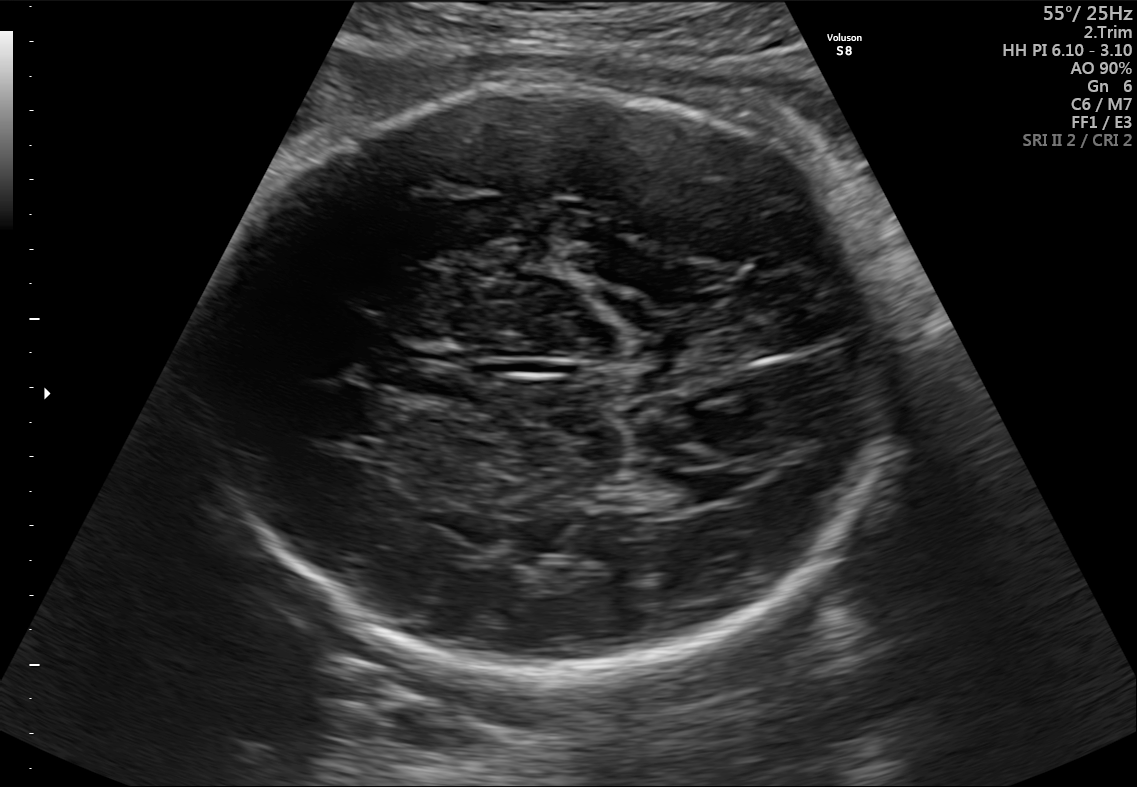
Fetal brain, trans-thalamic plane. Locate the cavum septum pellucidum.

CSP: [394,362,481,405]